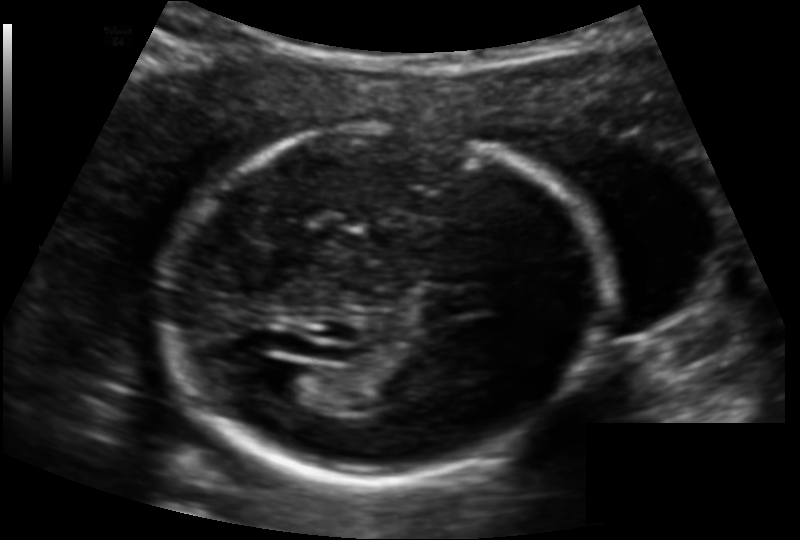
Fetal head ultrasound. Image width: 105.9 mm. Locate the fetal head.

Head: [154,127,607,480]